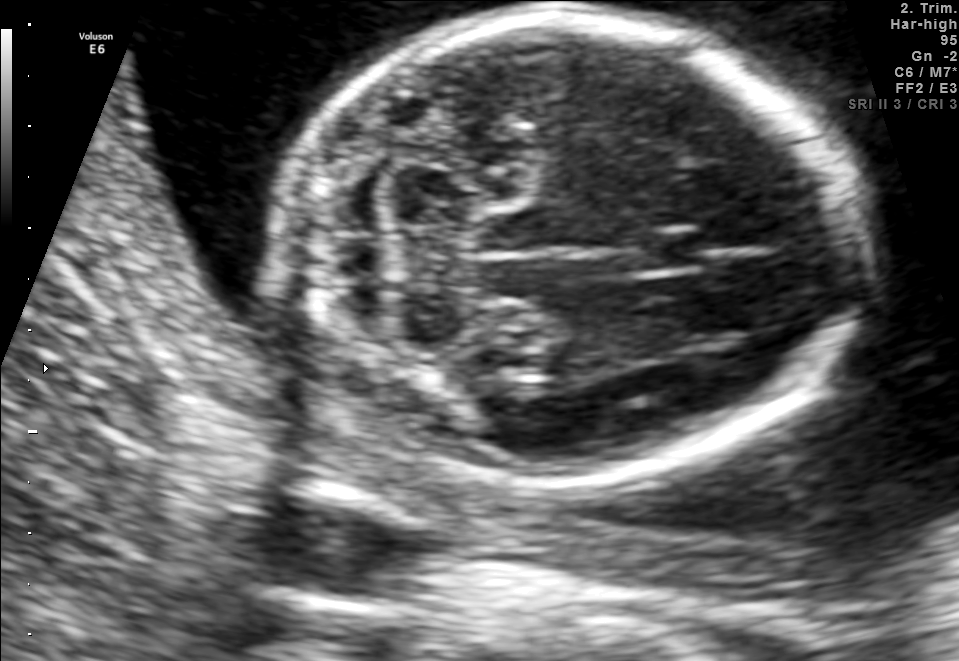
In this fetal brain, trans-cerebellum plane, give the bounding box of the cavum septum pellucidum.

[624,225,705,277]